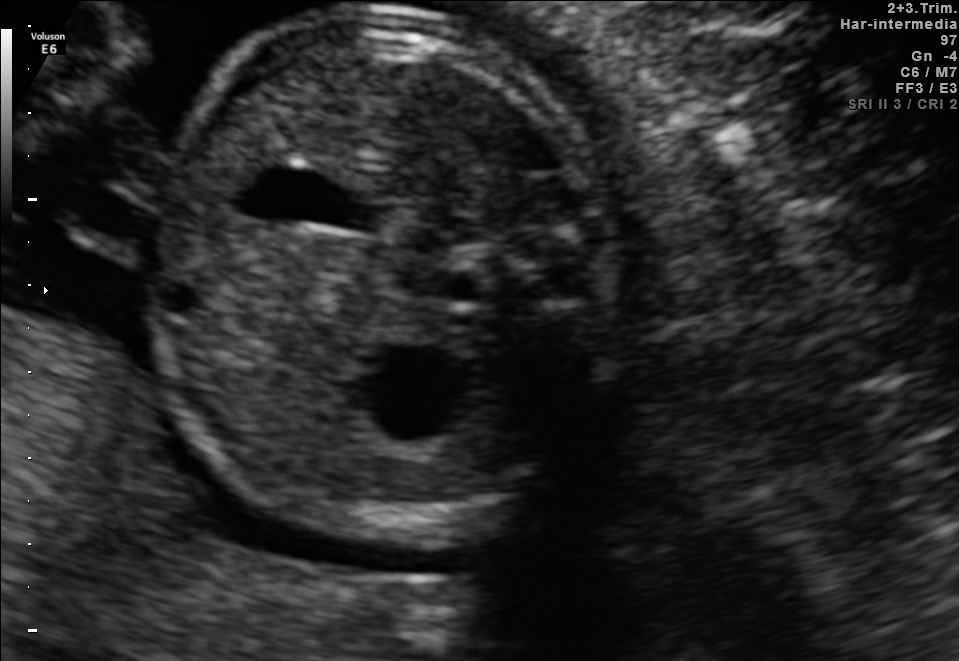
Classify this ultrasound image as one of these — fetal abdomen, fetal brain, fetal femur, fetal thorax, maternal cervix, or other. If it's fetal brain and one of the three standard brain planes (trans-thalamic, trans-cerebellum, trans-ventricular), name which.

Fetal abdomen